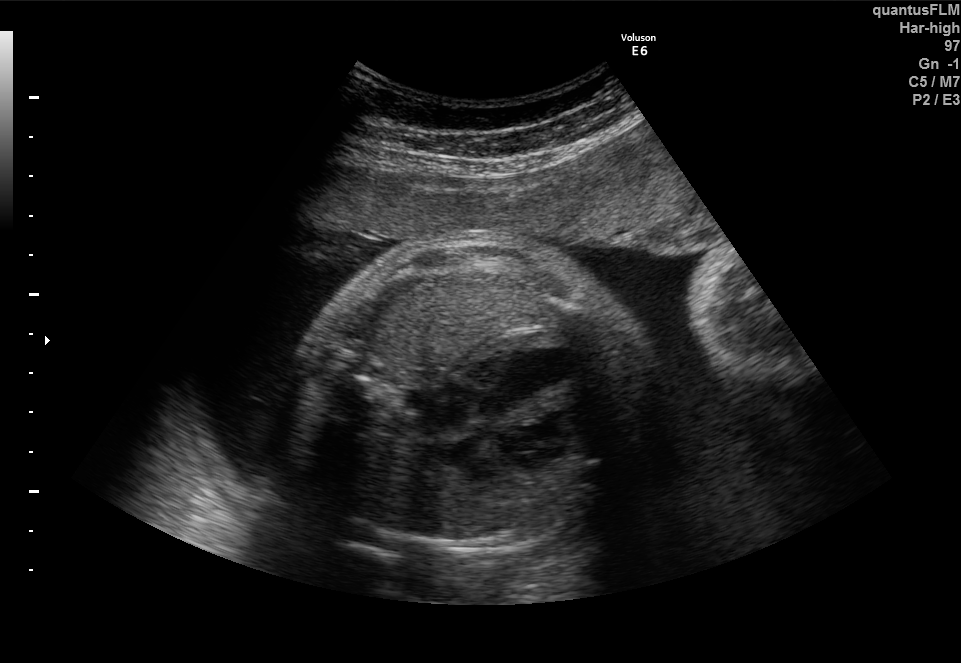
This is a 2D ultrasound frame. Does it show fetal abdomen, fetal brain, fetal femur, fetal thorax, maternal cervix, or other? If it's fetal brain and one of the three standard brain planes (trans-thalamic, trans-cerebellum, trans-ventricular), name which.

Fetal thorax